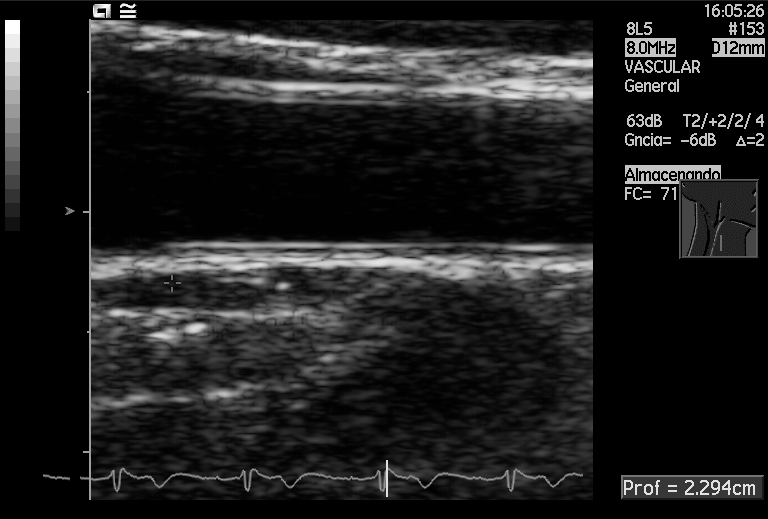
This is a 2D ultrasound frame. Does it show fetal abdomen, fetal brain, fetal femur, fetal thorax, maternal cervix, or other? If it's fetal brain and one of the three standard brain planes (trans-thalamic, trans-cerebellum, trans-ventricular), name which.

Other